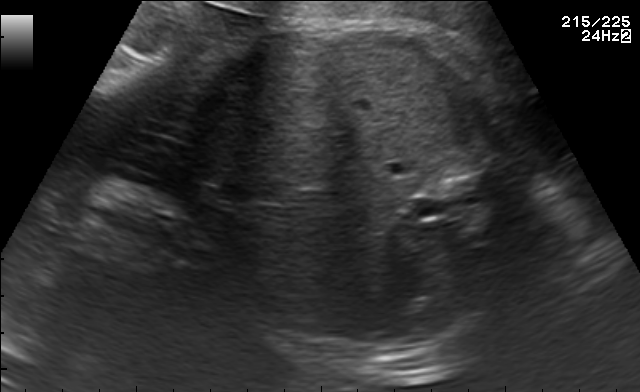
This is a 2D ultrasound frame. Does it show fetal abdomen, fetal brain, fetal femur, fetal thorax, maternal cervix, or other? If it's fetal brain and one of the three standard brain planes (trans-thalamic, trans-cerebellum, trans-ventricular), name which.

Fetal abdomen